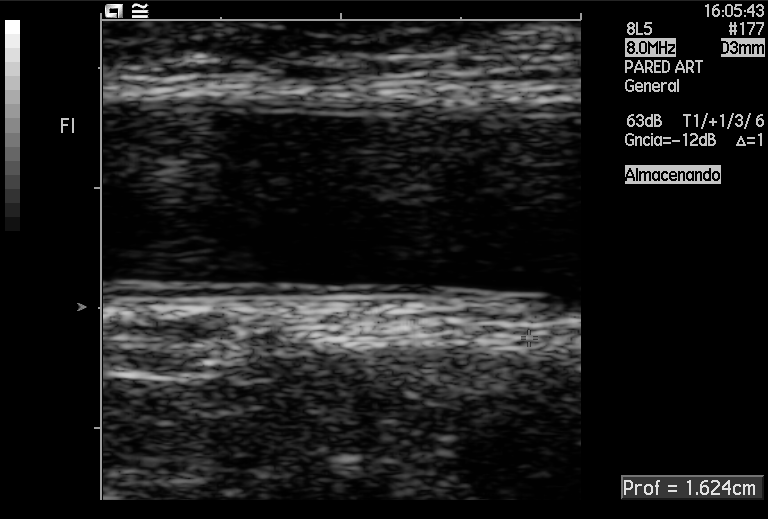
Classify this ultrasound image as one of these — fetal abdomen, fetal brain, fetal femur, fetal thorax, maternal cervix, or other. If it's fetal brain and one of the three standard brain planes (trans-thalamic, trans-cerebellum, trans-ventricular), name which.

Other